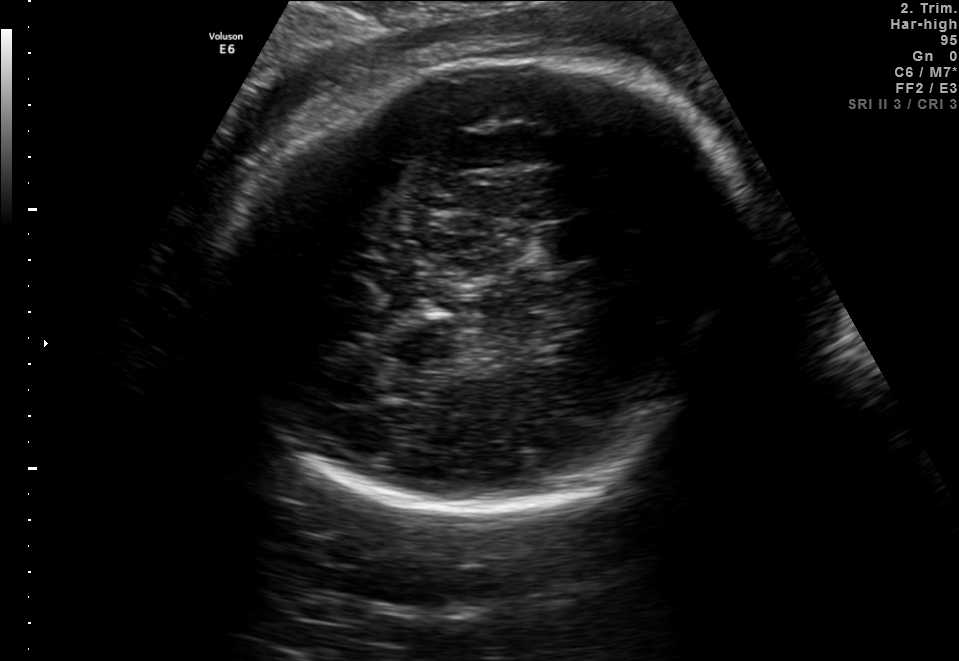
In this fetal brain, trans-thalamic plane, give the bounding box of the cavum septum pellucidum.

[536,214,603,268]